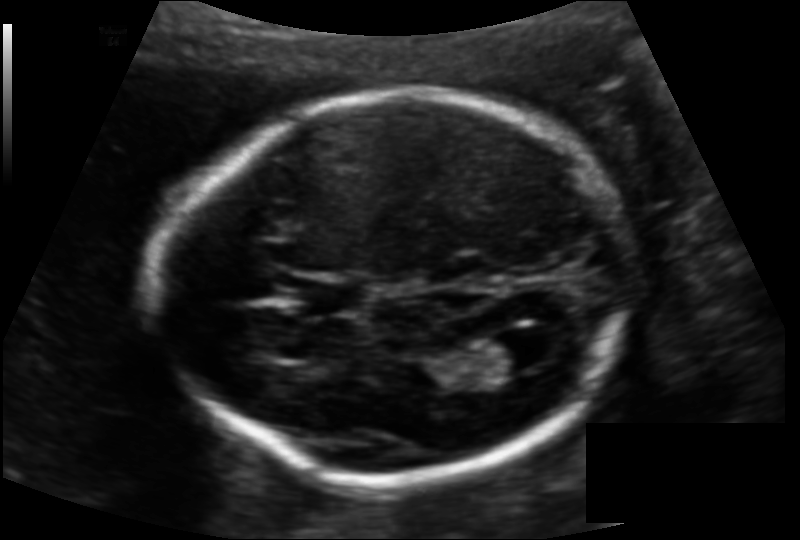
From this fetal ultrasound, estimate the head circumference (image width 102.7 mm).

Head circumference: 177.1 mm.